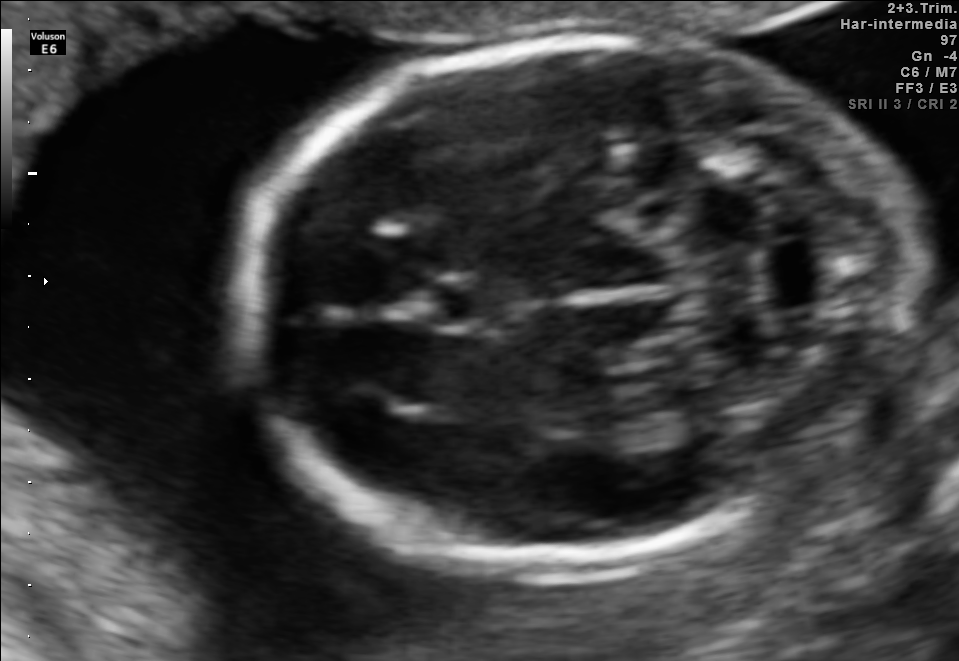
Fetal brain, trans-cerebellum plane. Give [x1,y1,x2,y2] bounding boxes for each visible structure among: fetal head, CSP, LV.

Head: [245,37,908,562]
CSP: [425,273,520,332]